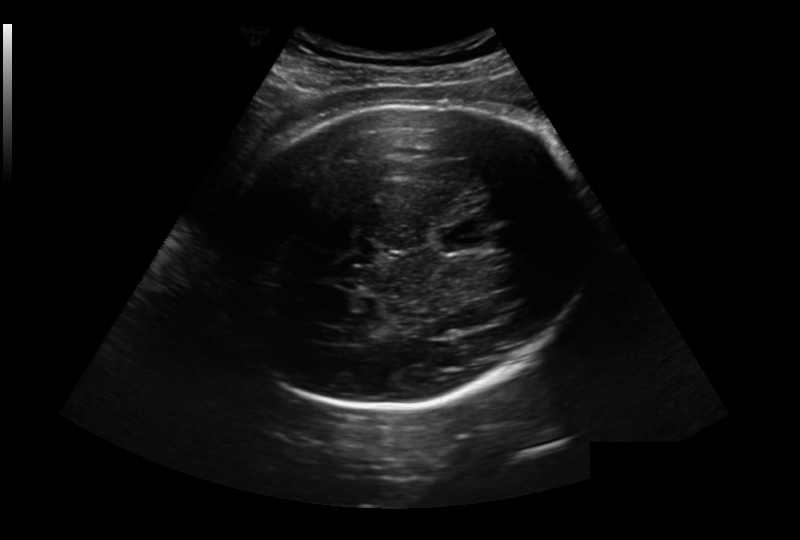
Fetal head ultrasound. Image width: 224.8 mm. Where is the lateral ventricle?

Lateral ventricle bounding box: [312,326,351,346]